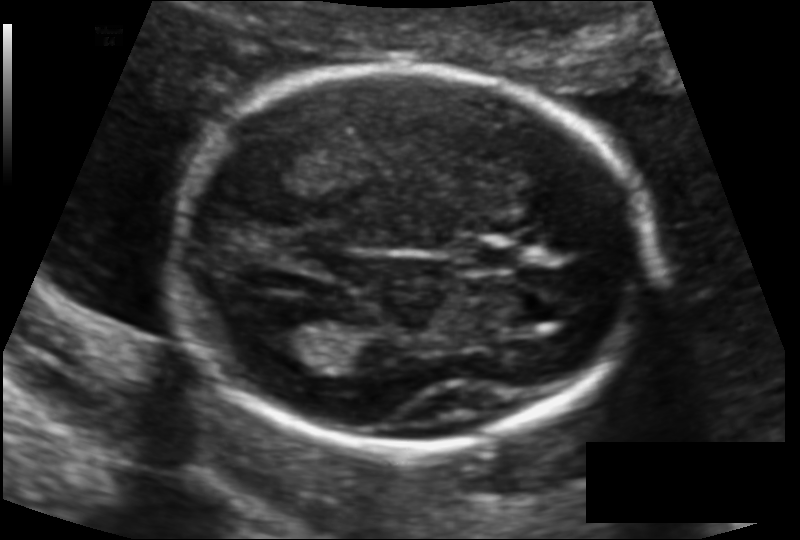
In this fetal head ultrasound, give the bounding box of the lateral ventricle. Image width: 93.3 mm.

[247,297,338,371]